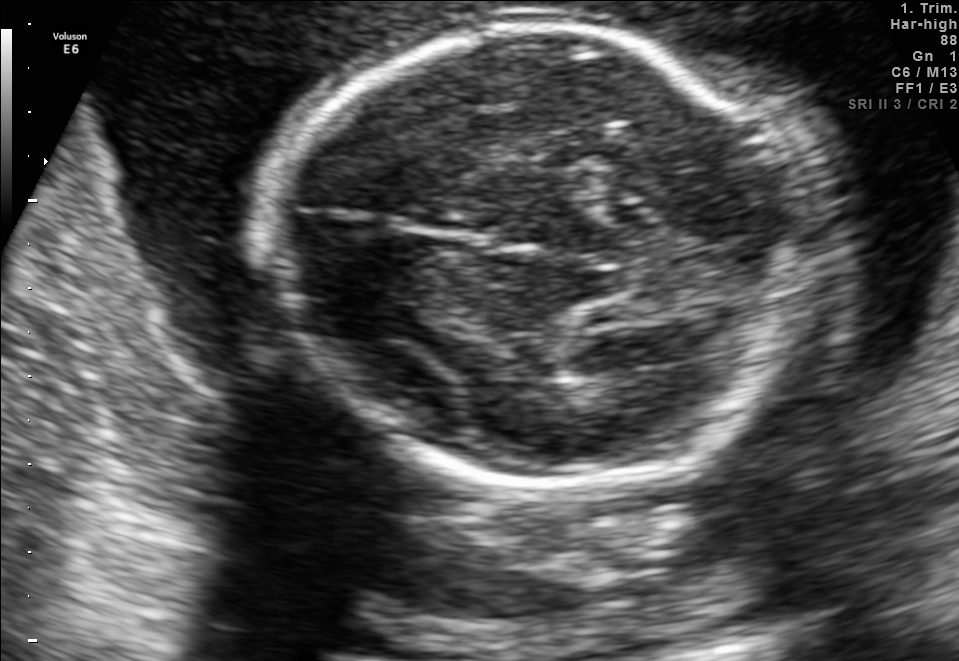
In this fetal brain, trans-thalamic plane, give the bounding box of the fetal head.

[260,21,813,494]